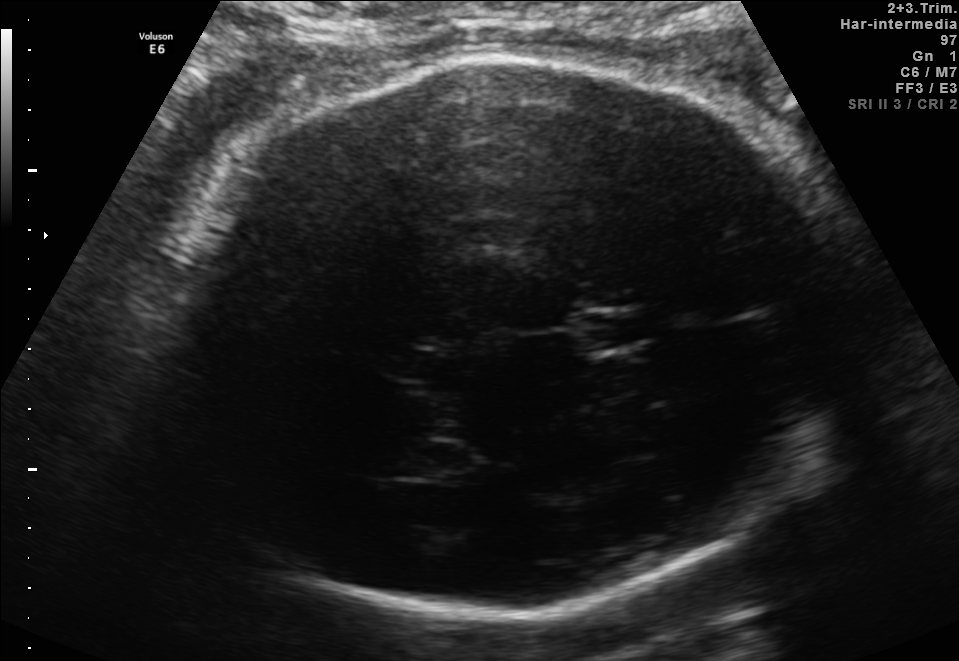
Fetal brain, trans-thalamic plane. Locate the cavum septum pellucidum.

CSP: [579,307,663,352]